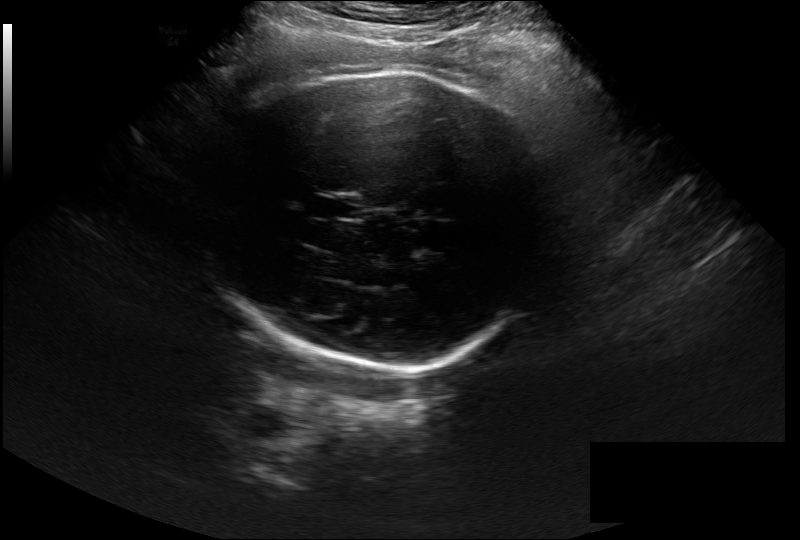
Fetal head ultrasound. Image width: 237.6 mm. Where is the fetal head?

Head bounding box: [209,73,549,371]